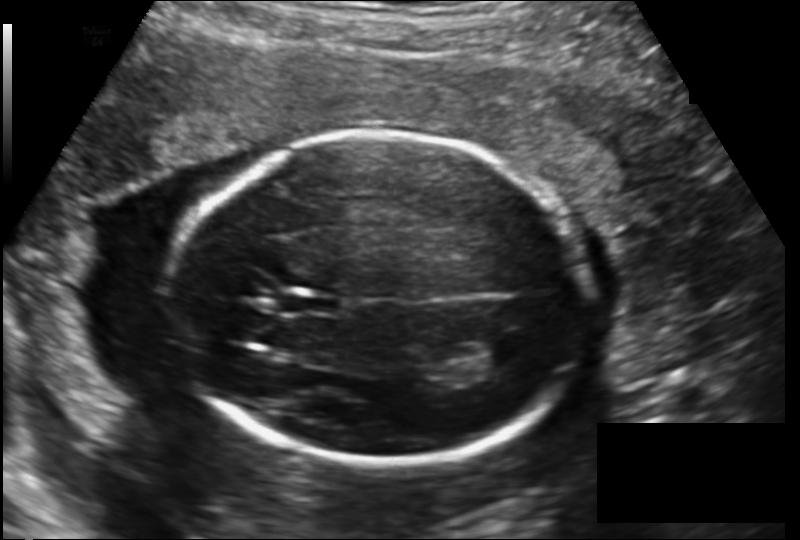
Fetal head ultrasound. Image width: 130.6 mm. Locate the cavum septum pellucidum.

CSP: [280,291,335,314]